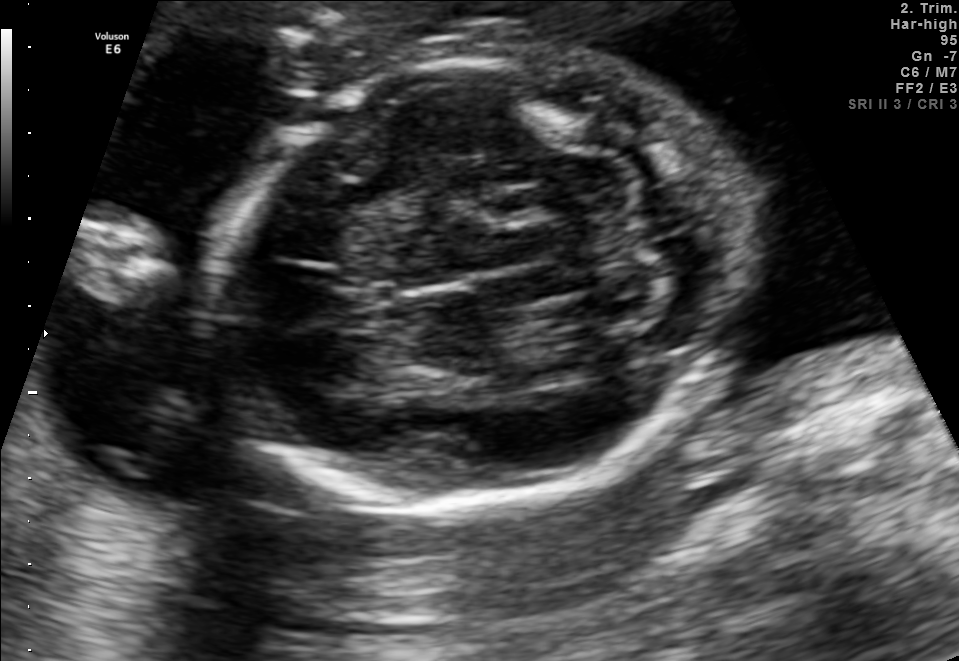
In this fetal brain, trans-cerebellum plane, give bounding boxes for the head outline, cavum septum pellucidum (CSP), and lateral ventricle (LV), where visible.

Head: [215,54,740,511]